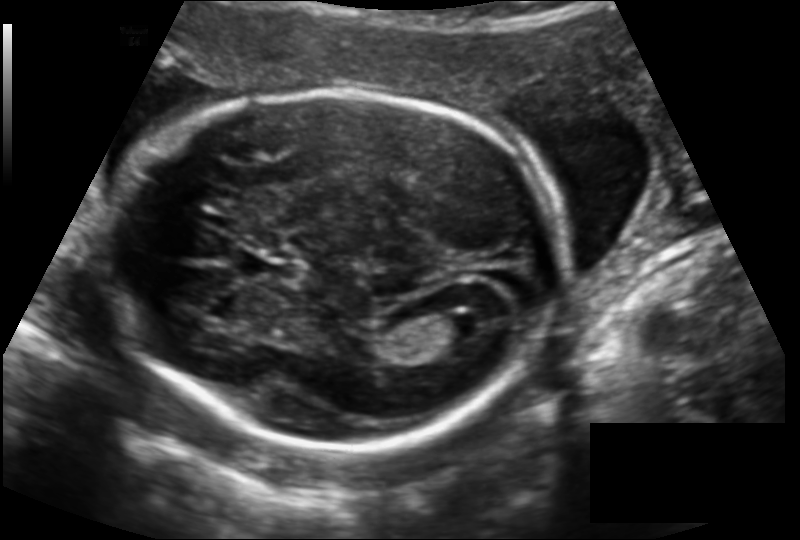
In this fetal head ultrasound, give the bounding box of the cavum septum pellucidum. Image width: 113.5 mm.

[244,251,304,287]